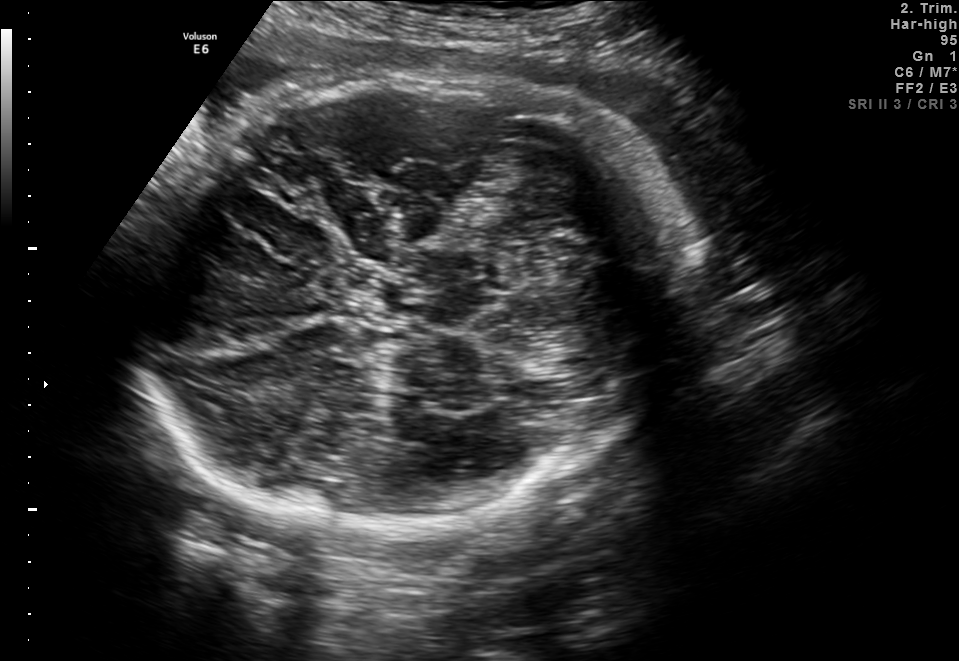
In this fetal brain, trans-thalamic plane, give bounding boxes for the head outline, cavum septum pellucidum (CSP), and lateral ventricle (LV), where visible.

Head: [127,73,690,534]